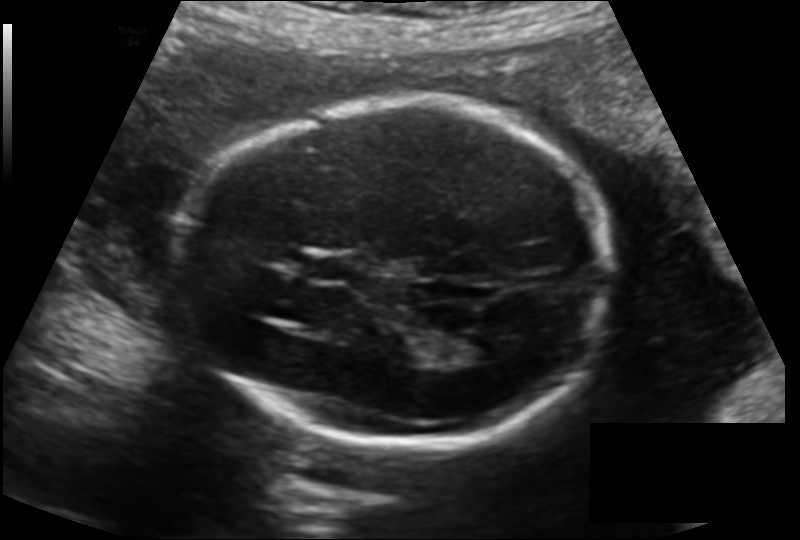
What is the fetal head circumference? Image width is 115.3 mm.

180.7 mm